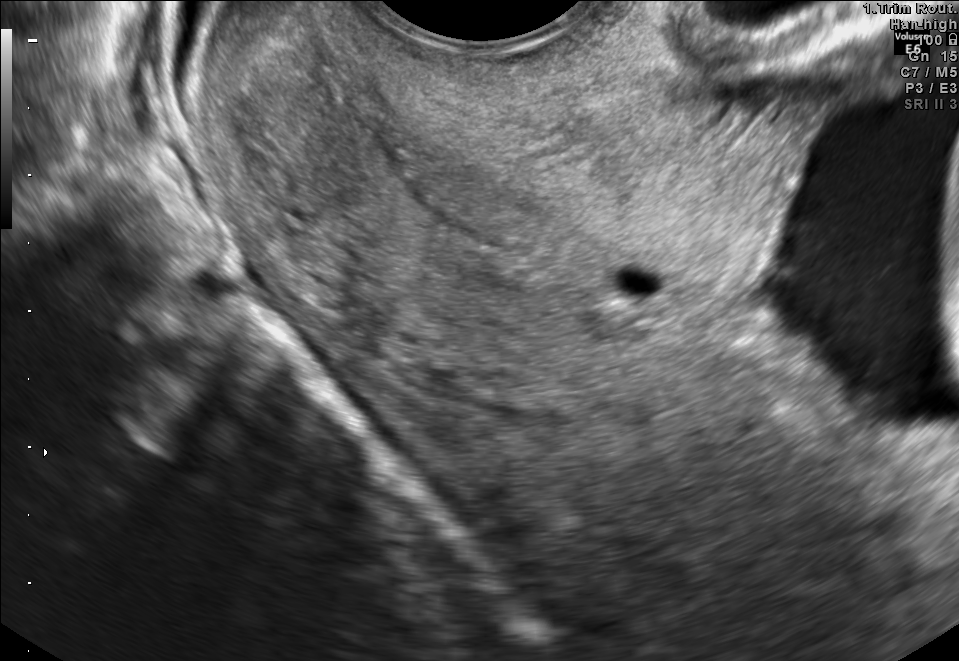
Which standard ultrasound plane is shown: fetal abdomen, fetal brain, fetal femur, fetal thorax, maternal cervix, or other? If it's fetal brain and one of the three standard brain planes (trans-thalamic, trans-cerebellum, trans-ventricular), name which.

Maternal cervix